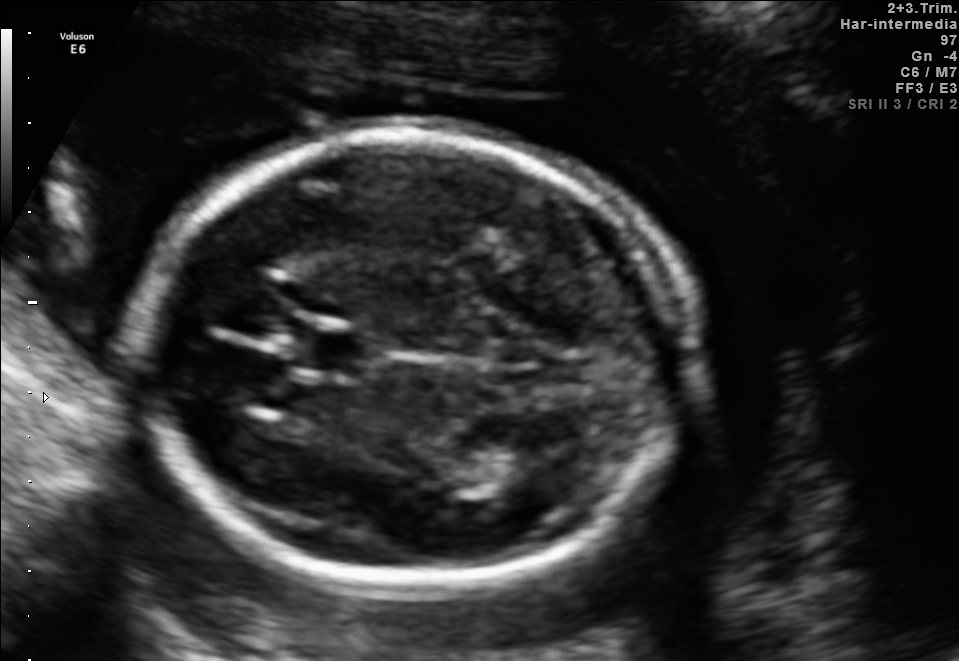
Fetal brain, trans-thalamic plane. Locate the cavum septum pellucidum.

CSP: [295,326,368,377]